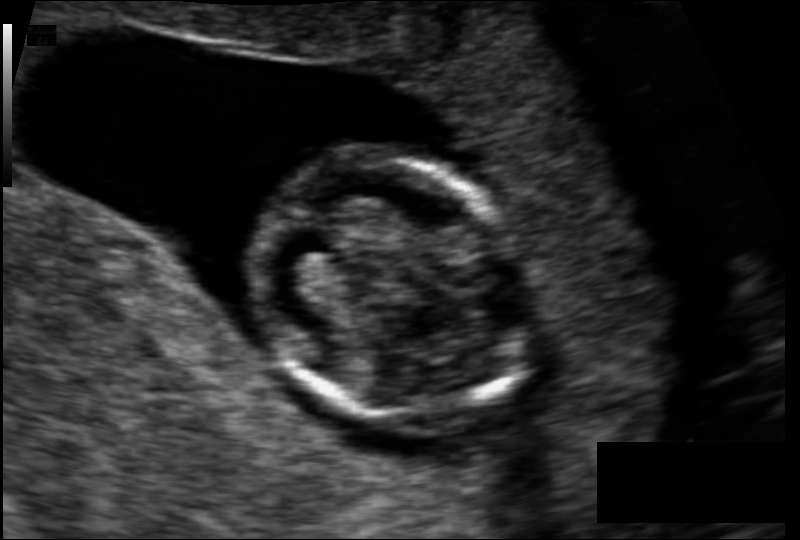
Fetal head ultrasound. Image width: 75.6 mm. Where is the fetal head?

Head bounding box: [254,153,528,423]